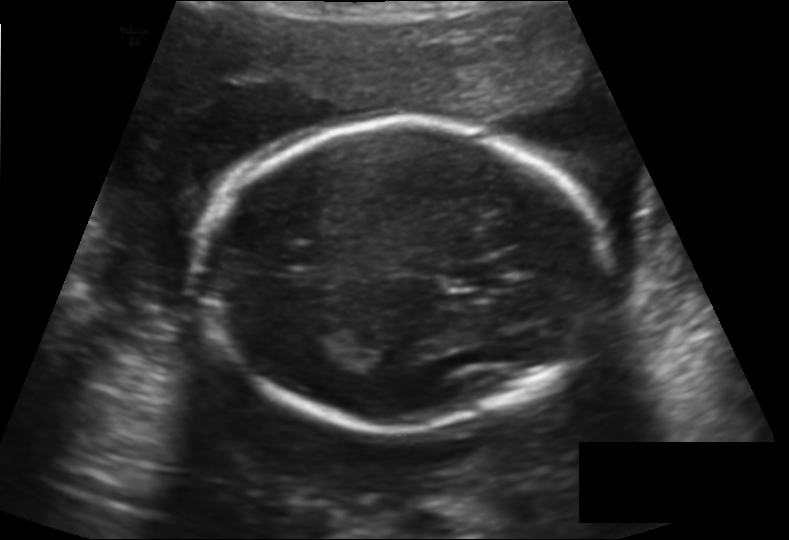
Fetal head ultrasound. Image width: 124.3 mm. Where is the cavum septum pellucidum?

CSP bounding box: [443,255,508,292]